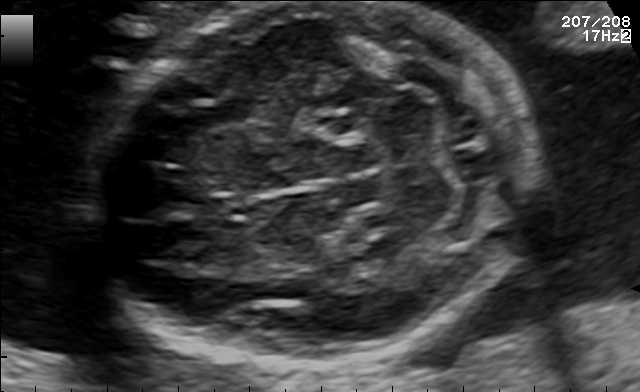
Fetal brain, trans-cerebellum plane. Locate the fetal head.

Head: [88,4,537,362]